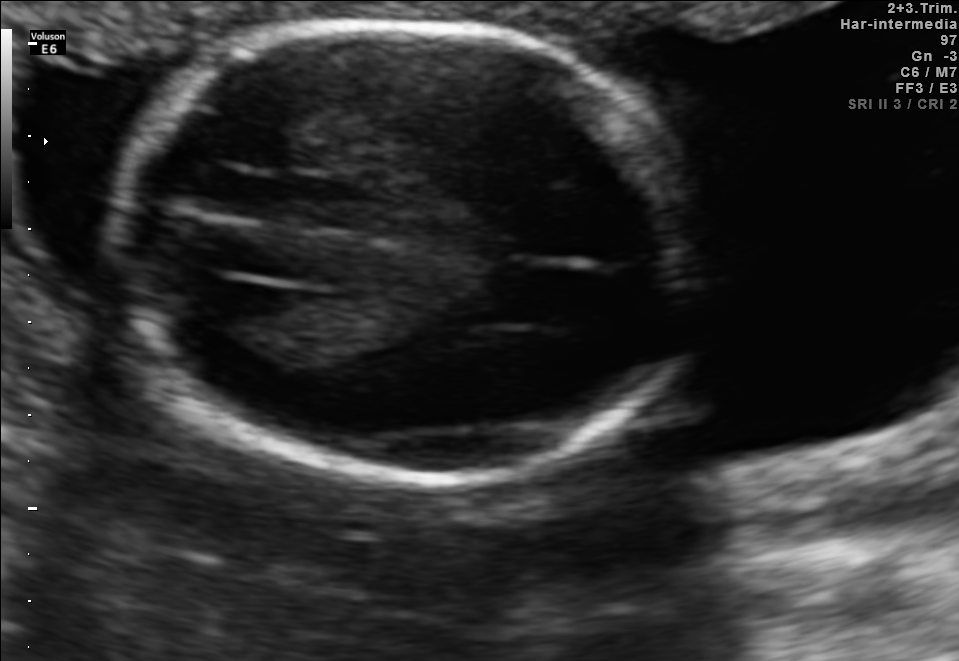
Fetal brain, trans-thalamic plane. Give [x1,y1,x2,y2] bounding boxes for each visible structure among: fetal head, CSP, LV.

Head: [113,22,696,483]